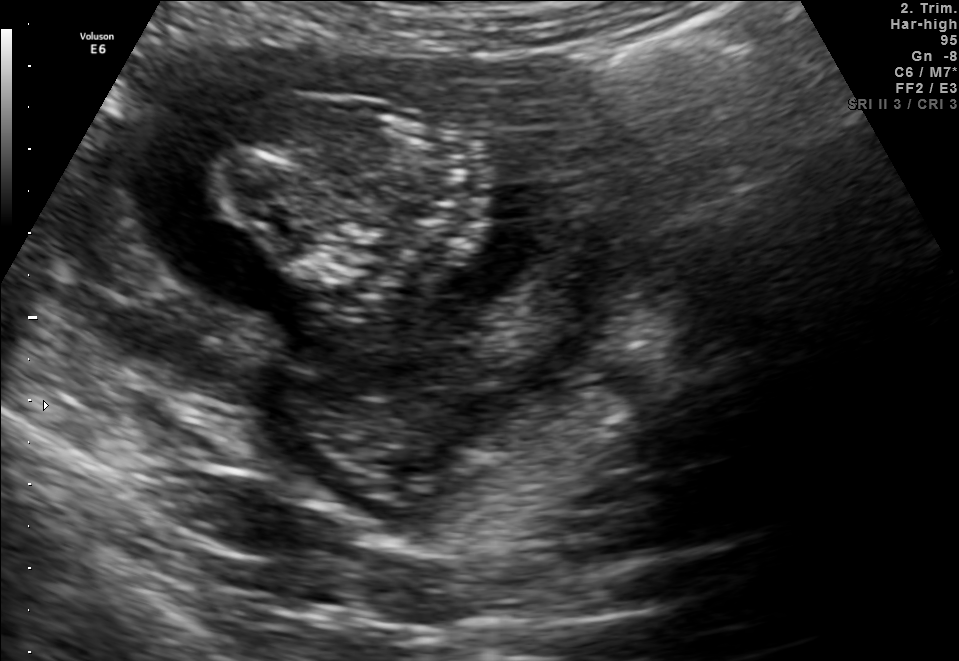
This is a 2D ultrasound frame. Does it show fetal abdomen, fetal brain, fetal femur, fetal thorax, maternal cervix, or other? If it's fetal brain and one of the three standard brain planes (trans-thalamic, trans-cerebellum, trans-ventricular), name which.

Other